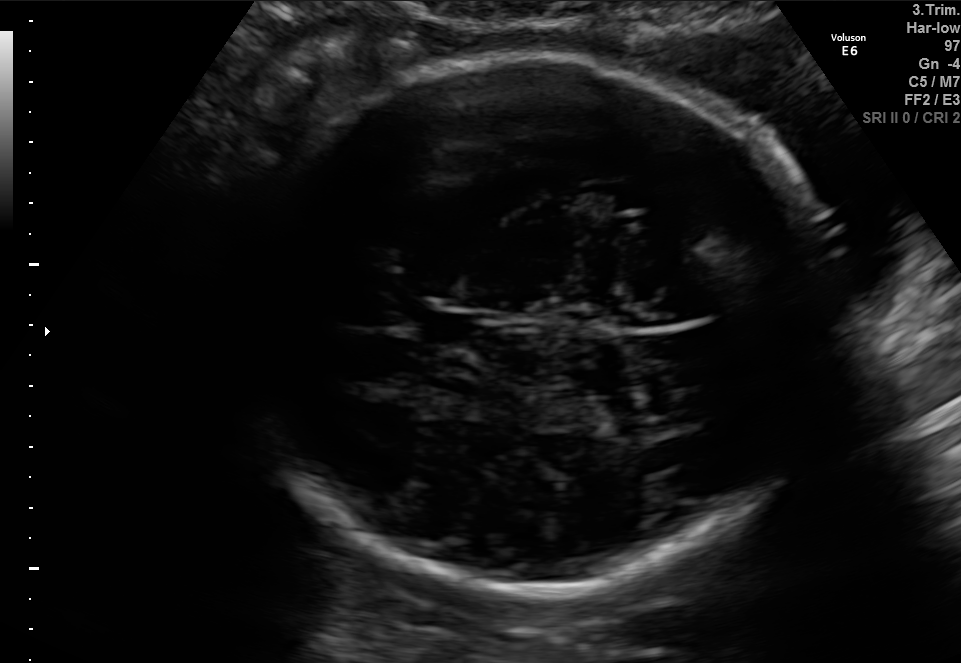
In this fetal brain, trans-thalamic plane, give the bounding box of the cavum septum pellucidum.

[422,314,475,344]